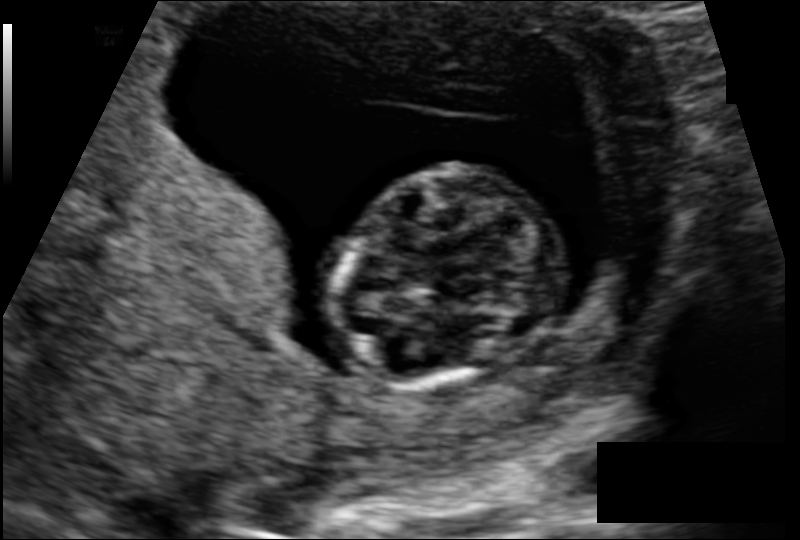
Fetal head ultrasound. Image width: 86.1 mm. Locate the fetal head.

Head: [337,162,543,391]